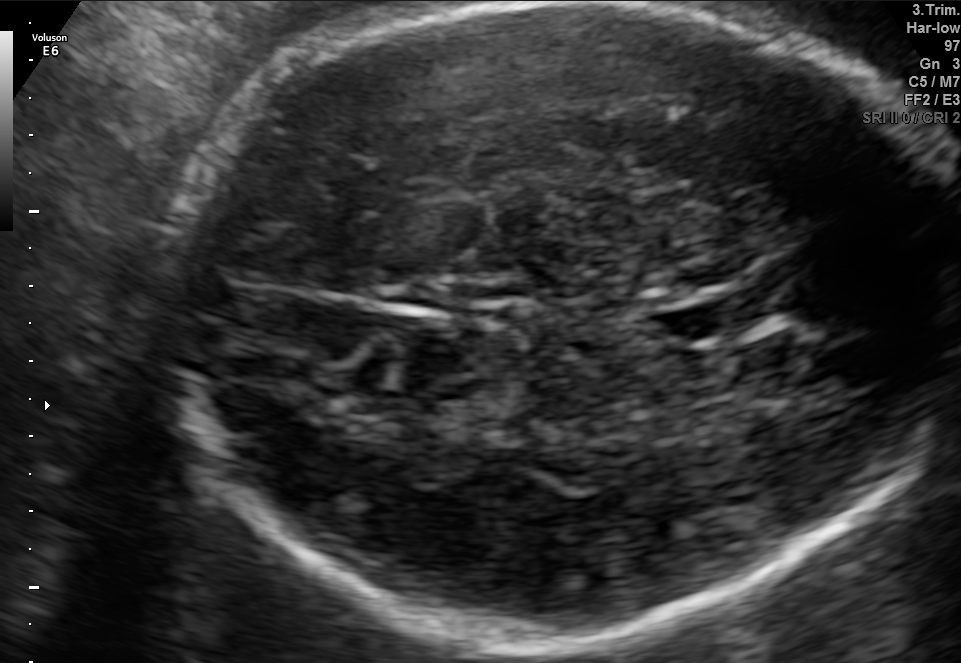
Fetal brain, trans-thalamic plane. Where is the cavum septum pellucidum?

CSP bounding box: [663,296,746,343]